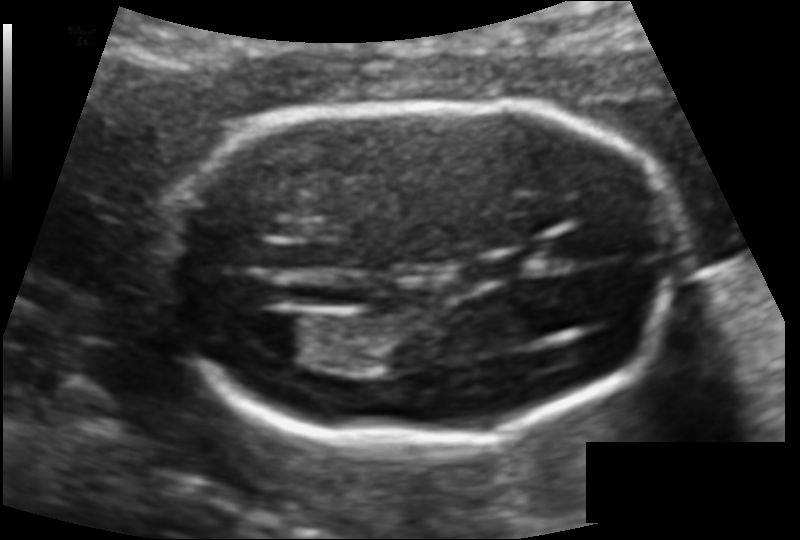
Fetal head ultrasound. Image width: 87.1 mm. Where is the fetal head?

Head bounding box: [154,104,681,438]